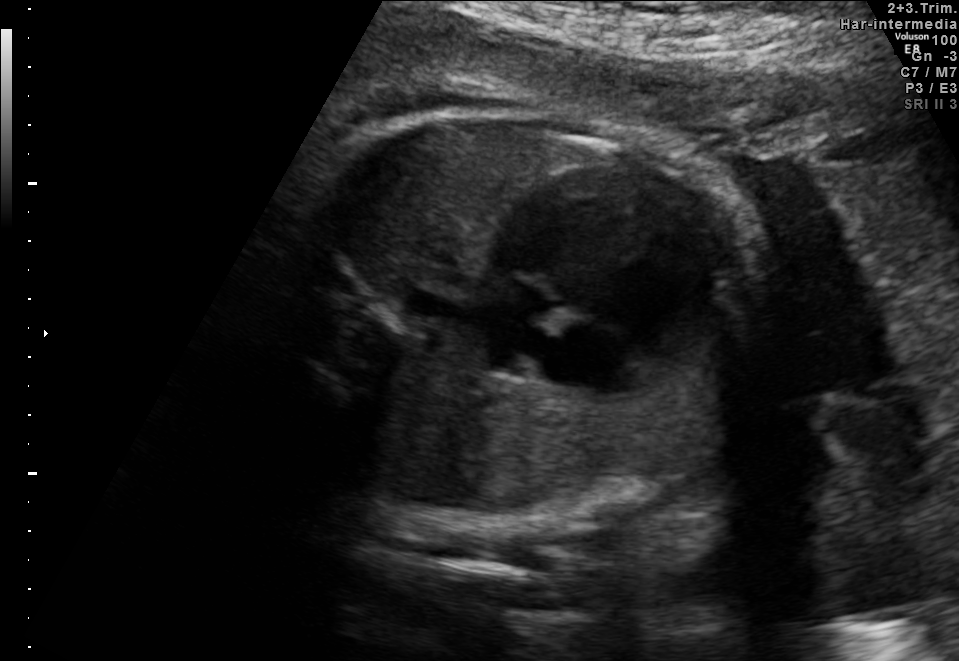
Identify the standard plane in this ultrasound image: fetal abdomen, fetal brain, fetal femur, fetal thorax, maternal cervix, or other. If it's fetal brain and one of the three standard brain planes (trans-thalamic, trans-cerebellum, trans-ventricular), name which.

Fetal thorax